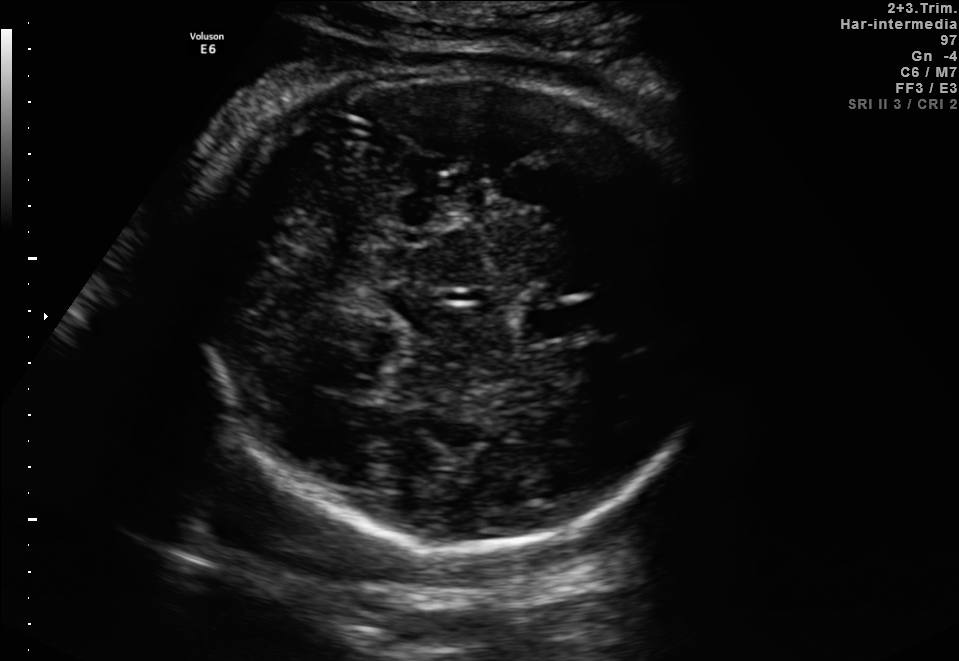
In this fetal brain, trans-thalamic plane, give the bounding box of the fetal head.

[192,72,715,545]